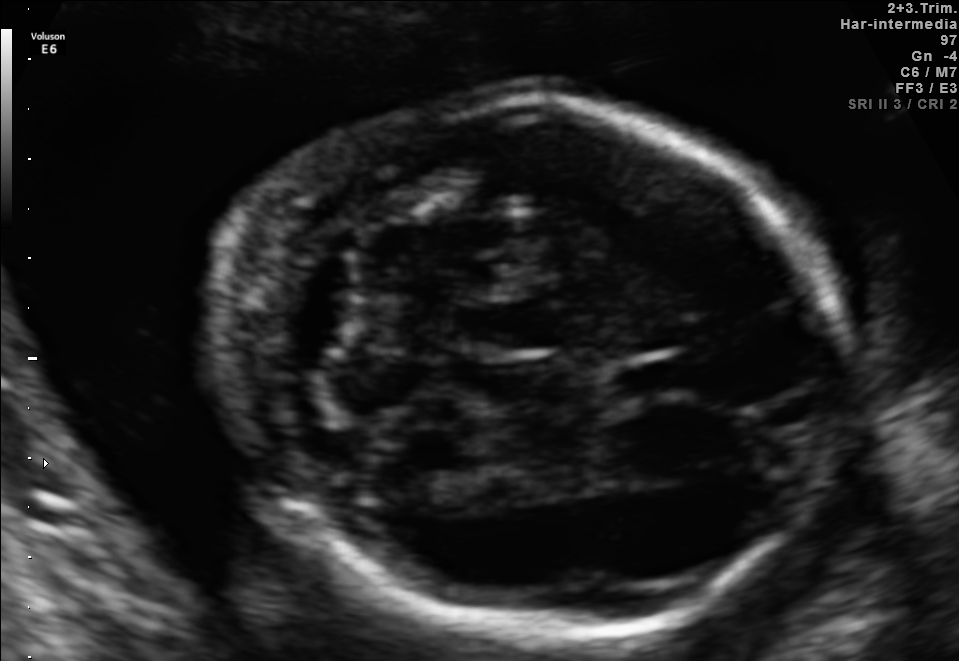
Fetal brain, trans-cerebellum plane. Locate the cavum septum pellucidum.

CSP: [608,348,696,410]